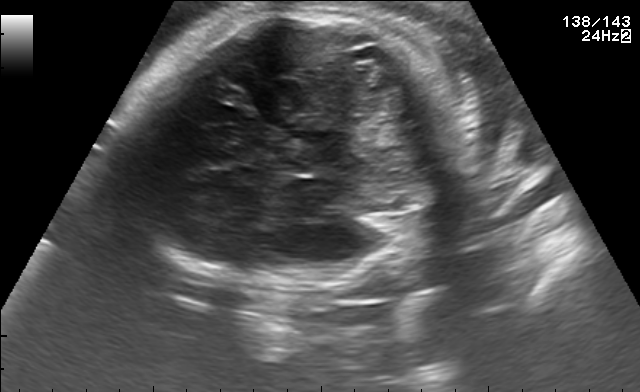
This is a 2D ultrasound frame. Does it show fetal abdomen, fetal brain, fetal femur, fetal thorax, maternal cervix, or other? If it's fetal brain and one of the three standard brain planes (trans-thalamic, trans-cerebellum, trans-ventricular), name which.

Fetal brain (trans-thalamic plane)